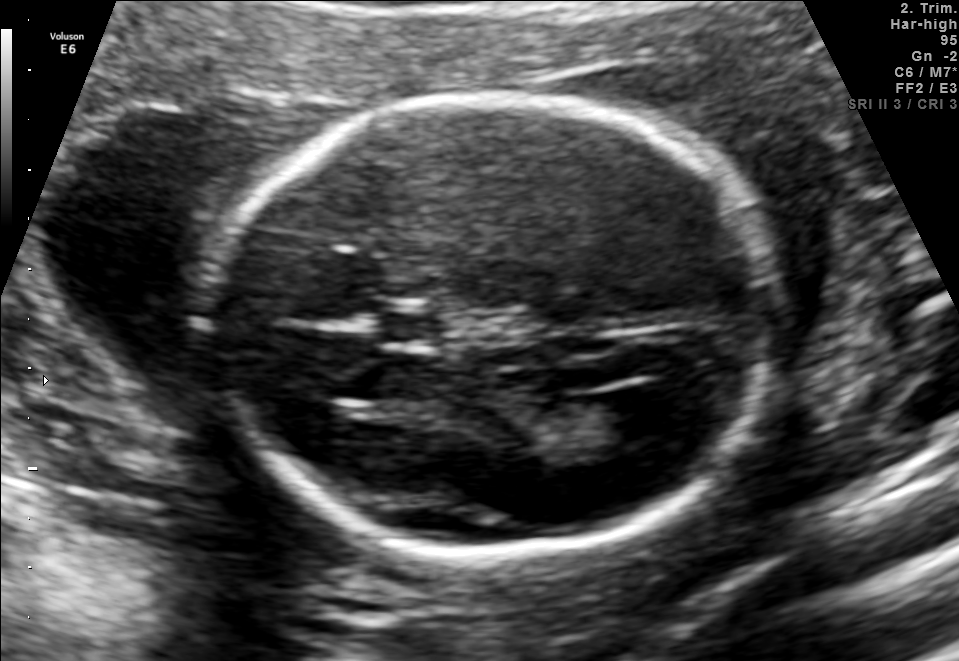
Fetal brain, trans-ventricular plane. Give [x1,y1,x2,y2] bounding boxes for each visible structure among: fetal head, CSP, LV.

Head: [194,87,797,562]
CSP: [370,308,460,347]
Lateral ventricle: [585,371,690,453]